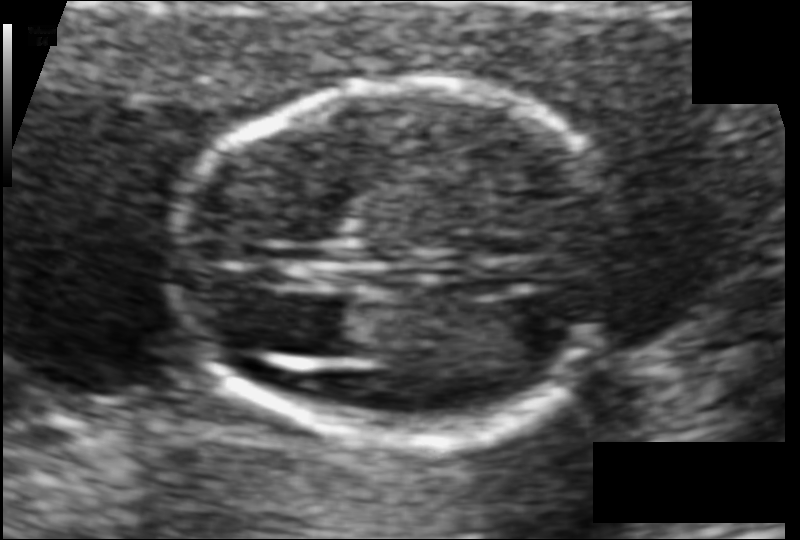
Estimate the fetal head circumference from this 2D ultrasound.

Head circumference: 100.7 mm (image width 61.4 mm).